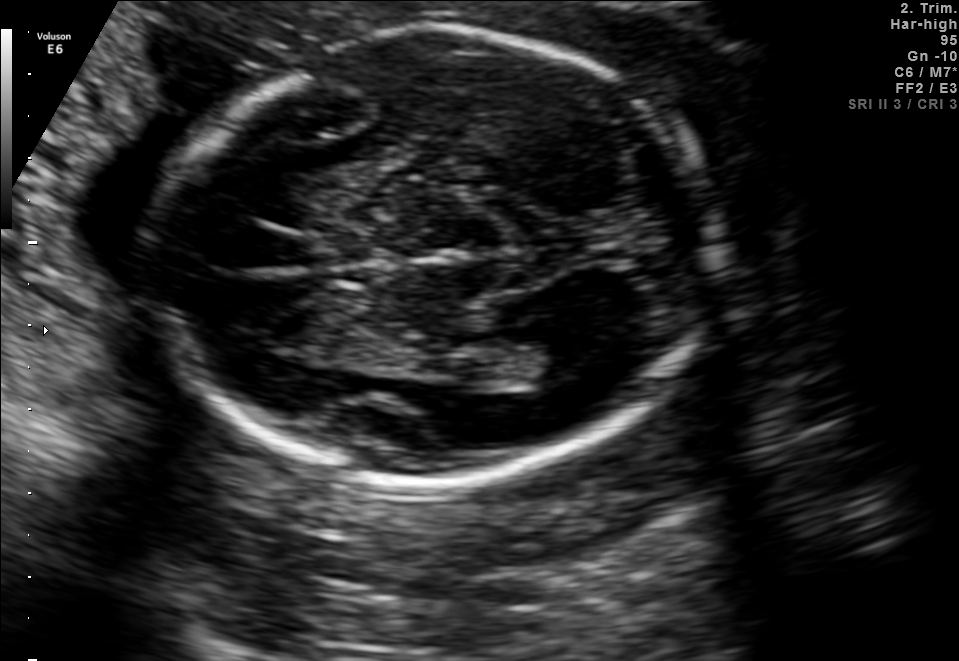
Fetal brain, trans-ventricular plane. Locate the cavum septum pellucidum.

CSP: [305,248,384,283]